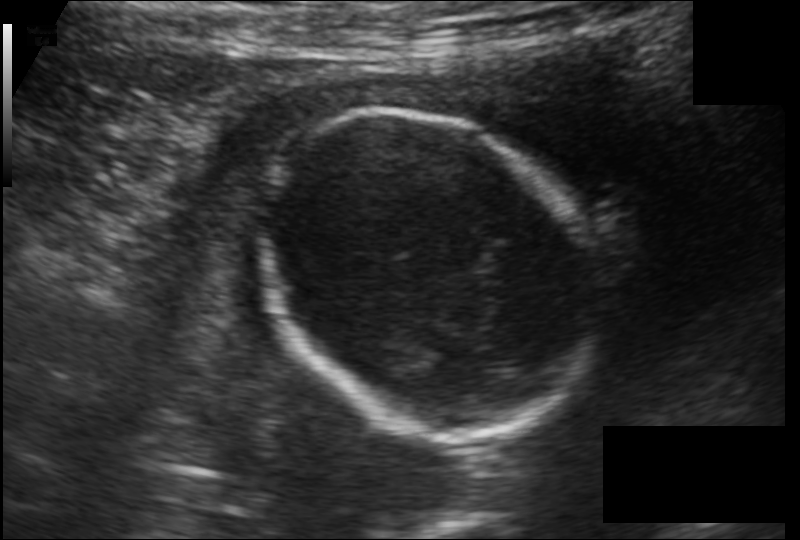
Fetal head ultrasound. Image width: 116.2 mm. Locate the fetal head and, if visible, the cavum septum pellucidum (CSP) and lateral ventricle (LV). Give bounding boxes as [x1,y1,x2,y2].

Head: [254,113,601,431]